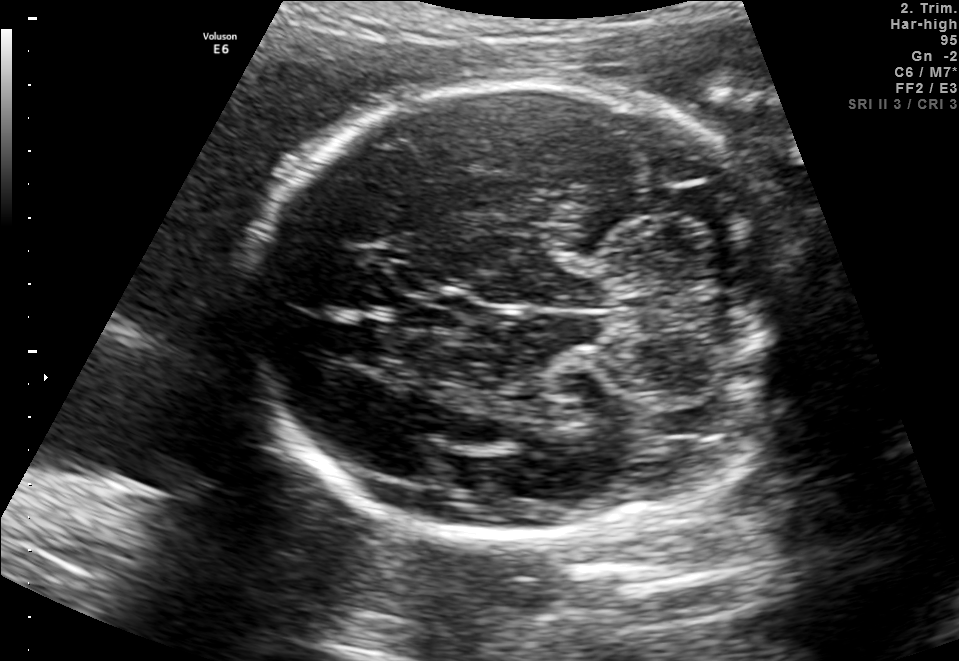
In this fetal brain, trans-cerebellum plane, give bounding boxes for the head outline, cavum septum pellucidum (CSP), and lateral ventricle (LV), where visible.

Head: [247,80,790,539]
CSP: [402,292,466,332]